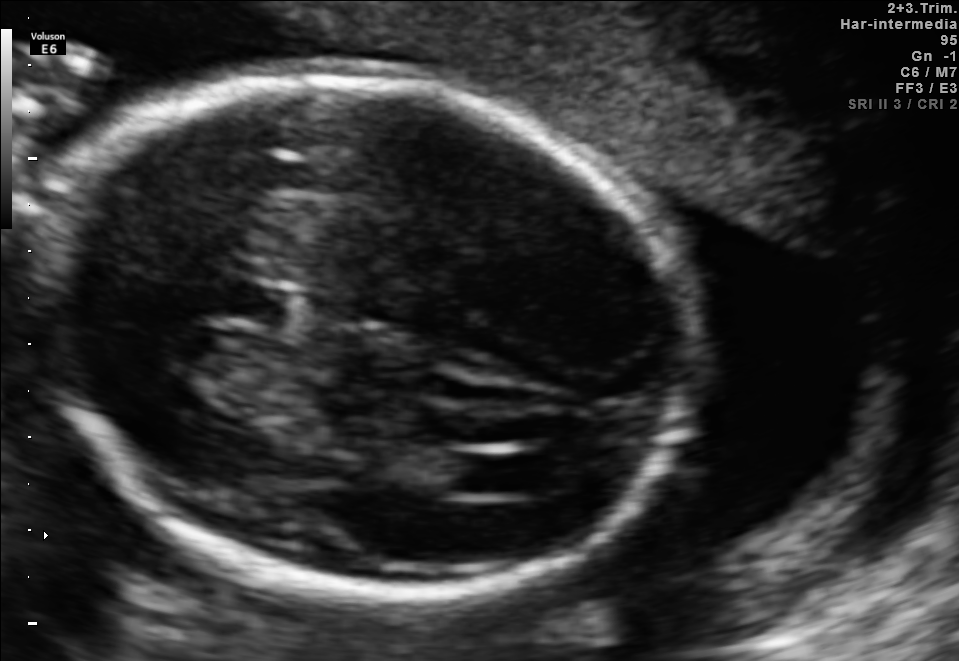
In this fetal brain, trans-ventricular plane, give the bounding box of the fetal head.

[29,62,704,607]